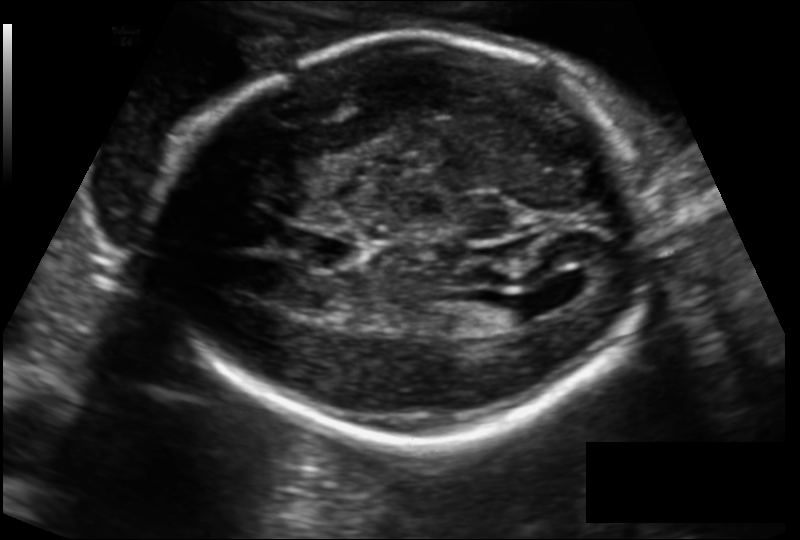
Measure the fetal head circumference shown in this ultrasound image. Image width: 119.5 mm.

Head circumference: 216.8 mm.